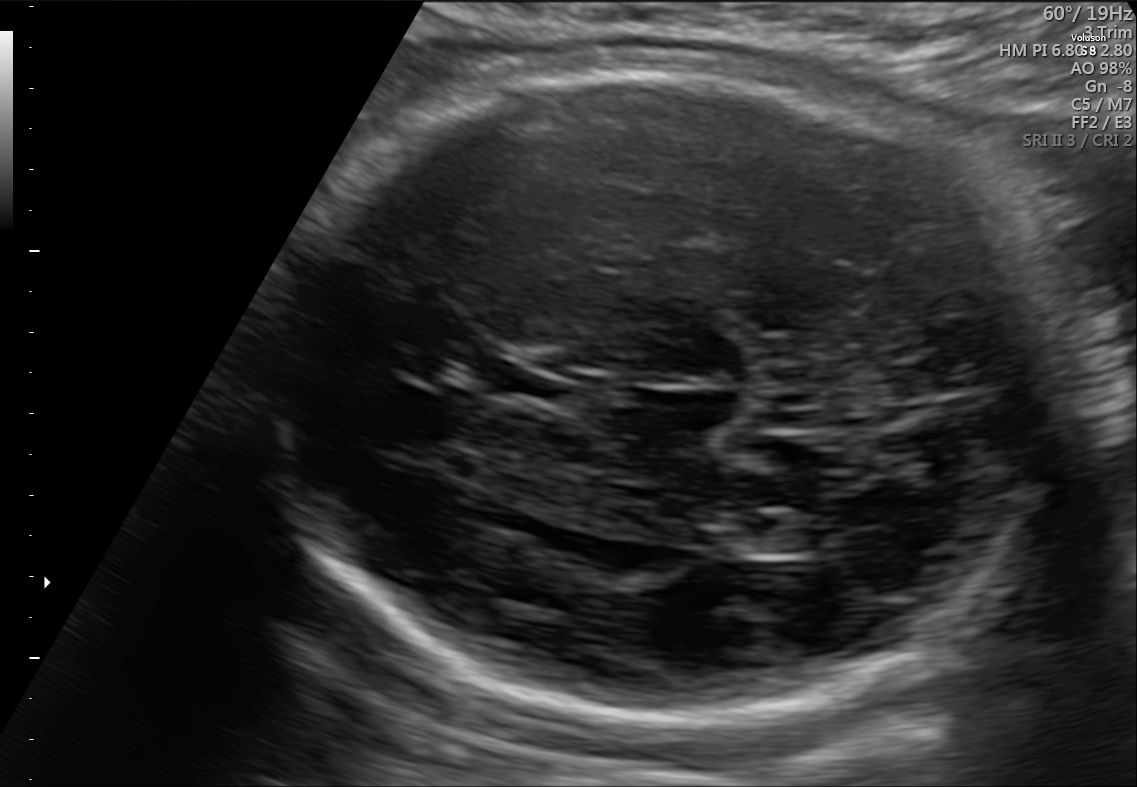
Fetal brain, trans-ventricular plane. Locate the fetal head and, if visible, the cavum septum pellucidum (CSP) and lateral ventricle (LV). Give bounding boxes as [x1,y1,x2,y2].

Head: [260,56,1100,733]